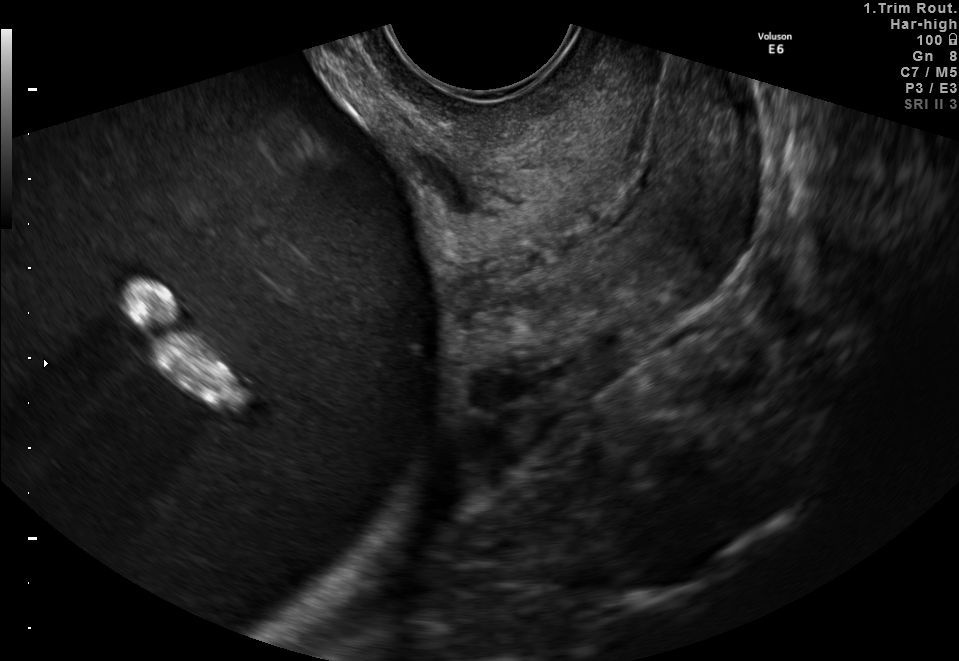
Identify the standard plane in this ultrasound image: fetal abdomen, fetal brain, fetal femur, fetal thorax, maternal cervix, or other. If it's fetal brain and one of the three standard brain planes (trans-thalamic, trans-cerebellum, trans-ventricular), name which.

Maternal cervix